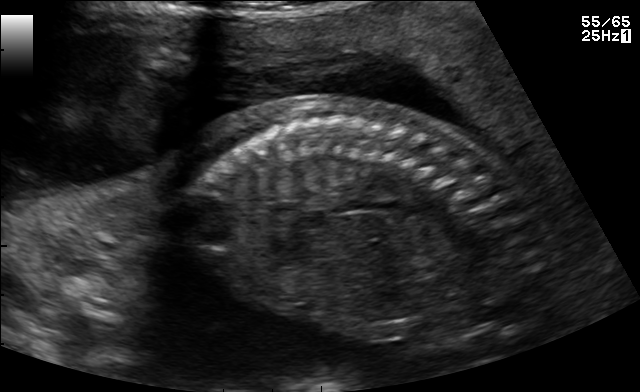
Classify this ultrasound image as one of these — fetal abdomen, fetal brain, fetal femur, fetal thorax, maternal cervix, or other. If it's fetal brain and one of the three standard brain planes (trans-thalamic, trans-cerebellum, trans-ventricular), name which.

Other